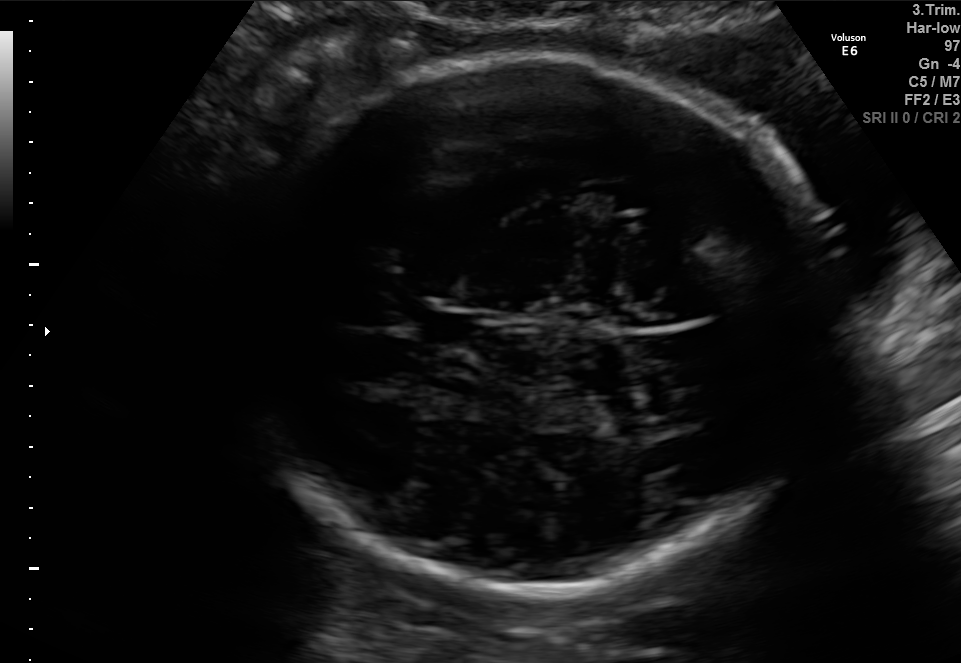
In this fetal brain, trans-thalamic plane, give the bounding box of the fetal head.

[223,60,828,591]